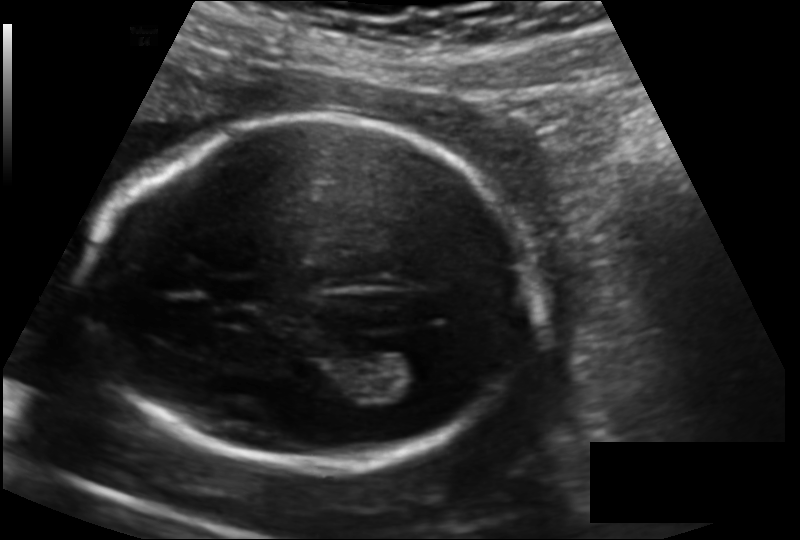
Estimate the fetal head circumference from this 2D ultrasound.

Head circumference: 179.7 mm (image width 111.4 mm).